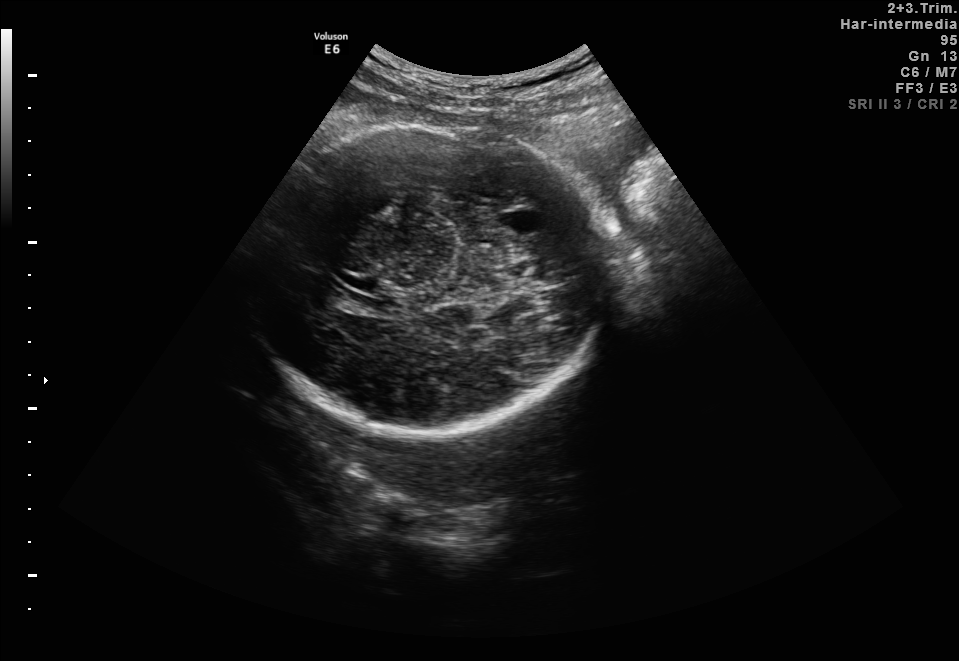
Fetal brain, trans-thalamic plane. Give [x1,y1,x2,y2] bounding boxes for each visible structure among: fetal head, CSP, LV.

Head: [246,125,603,436]